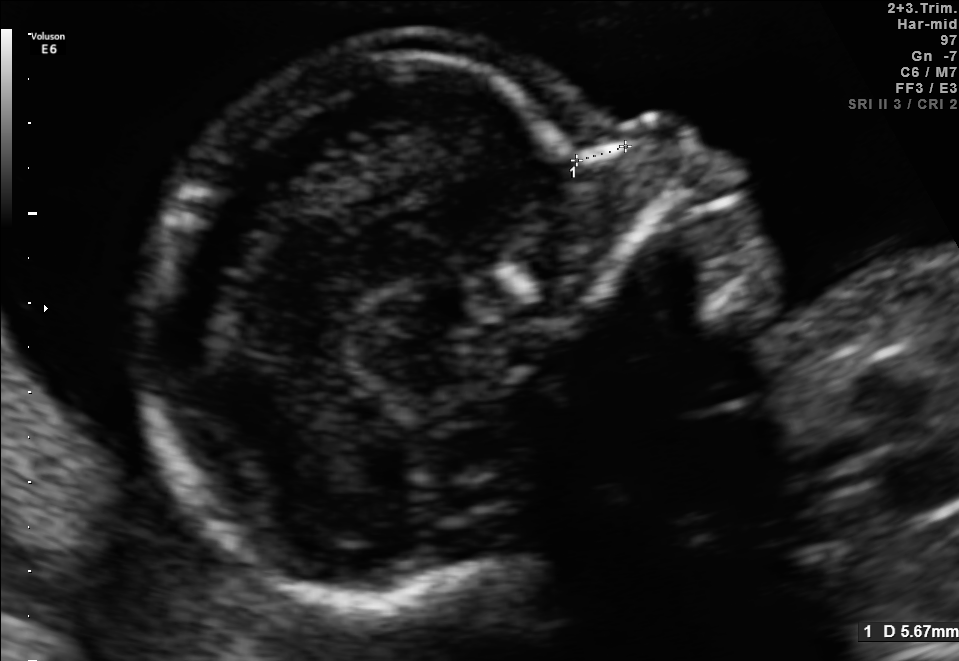
Identify the standard plane in this ultrasound image: fetal abdomen, fetal brain, fetal femur, fetal thorax, maternal cervix, or other. If it's fetal brain and one of the three standard brain planes (trans-thalamic, trans-cerebellum, trans-ventricular), name which.

Other